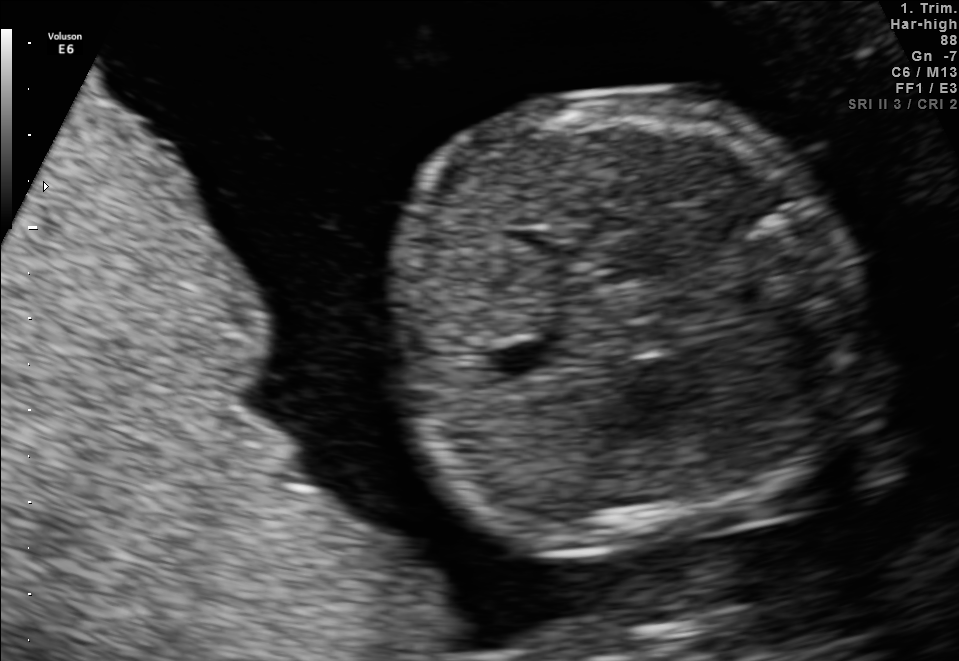
Classify this ultrasound image as one of these — fetal abdomen, fetal brain, fetal femur, fetal thorax, maternal cervix, or other. If it's fetal brain and one of the three standard brain planes (trans-thalamic, trans-cerebellum, trans-ventricular), name which.

Fetal abdomen